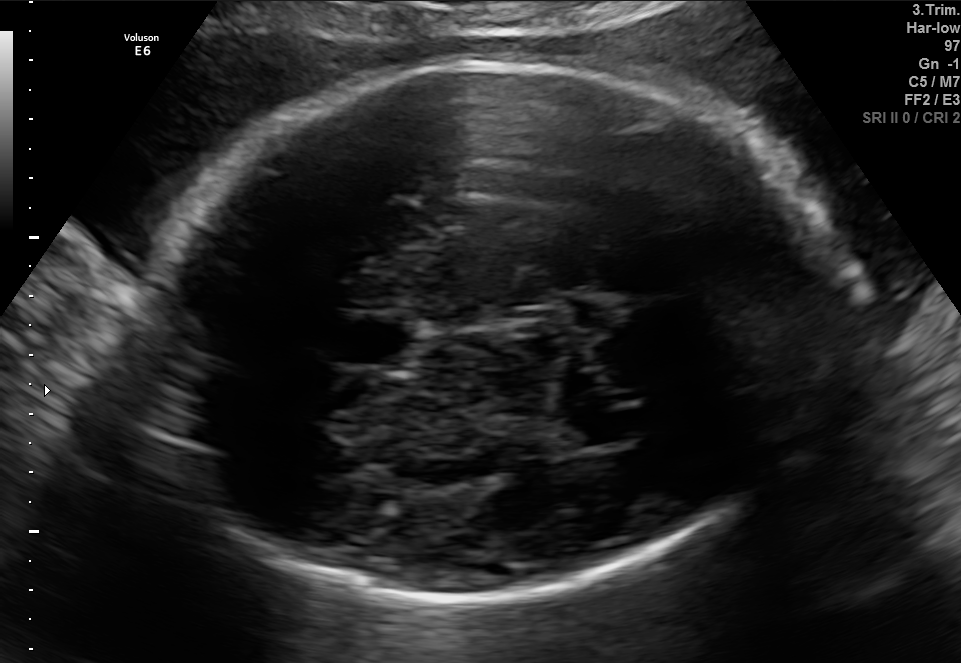
Fetal brain, trans-thalamic plane. Where is the lateral ventricle?

Lateral ventricle bounding box: [562,406,644,449]